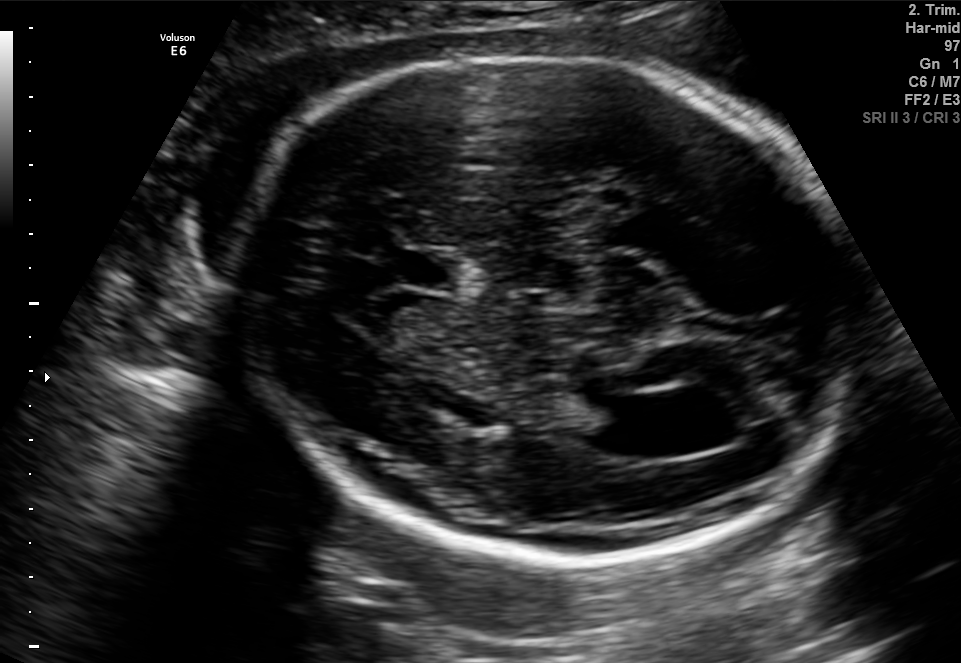
Fetal brain, trans-ventricular plane. Where is the lateral ventricle?

Lateral ventricle bounding box: [585,390,674,454]